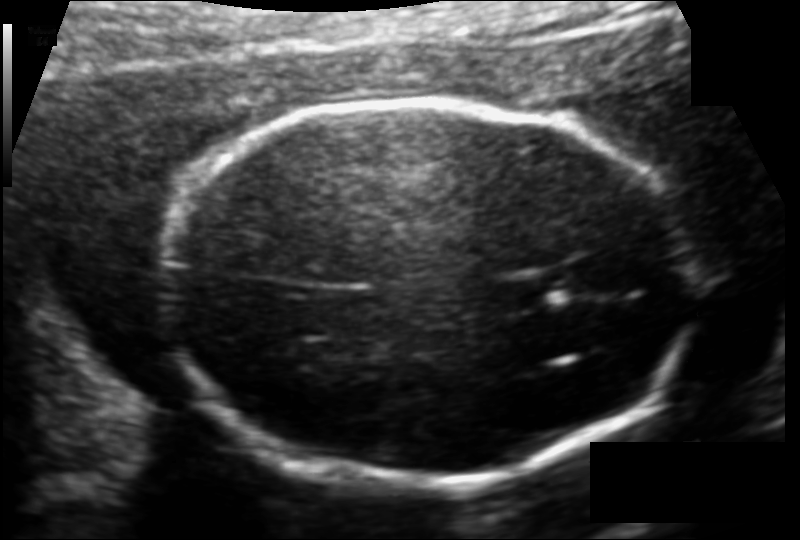
In this fetal head ultrasound, give bounding boxes for the head outline, cavum septum pellucidum (CSP), and lateral ventricle (LV), where visible. Image width: 95.0 mm.

Head: [166,101,694,488]
CSP: [494,267,563,313]